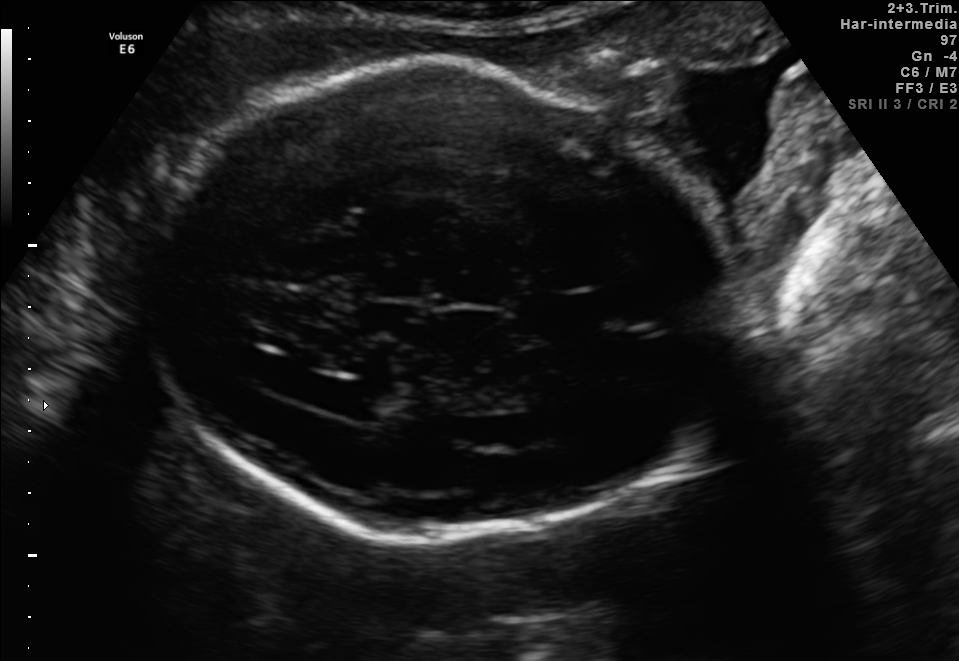
In this fetal brain, trans-ventricular plane, give the bounding box of the lateral ventricle.

[302,370,400,426]